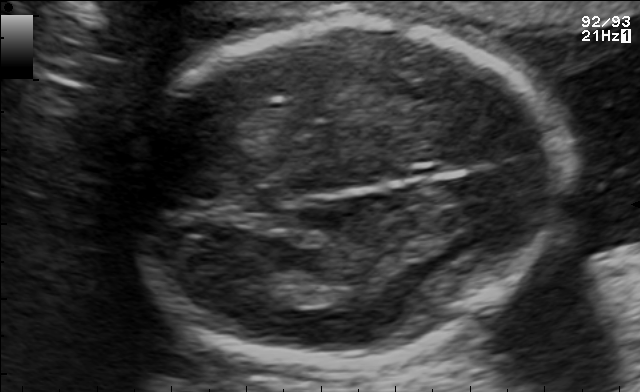
Fetal brain, trans-thalamic plane. Locate the fetal head and, if visible, the cavum septum pellucidum (CSP) and lateral ventricle (LV). Give bounding boxes as [x1,y1,x2,y2].

Head: [123,16,561,368]
Lateral ventricle: [250,285,305,308]